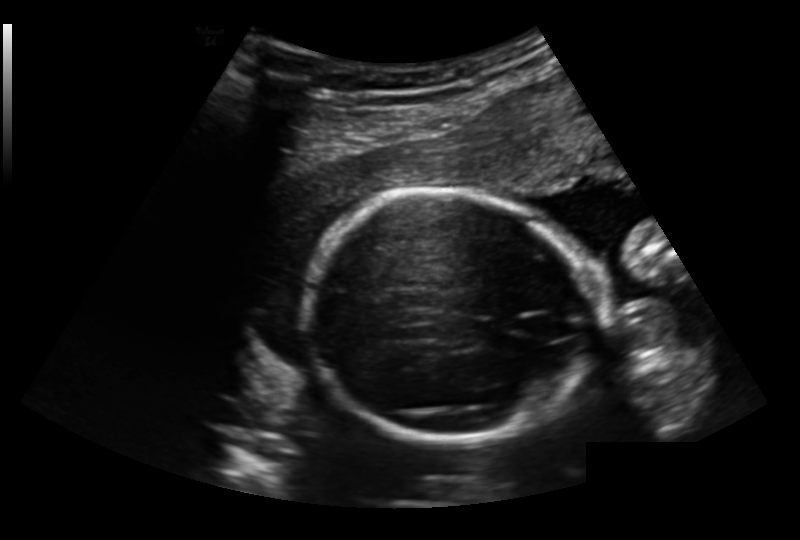
In this fetal head ultrasound, give bounding boxes for the head outline, cavum septum pellucidum (CSP), and lateral ventricle (LV), where visible. Image width: 152.5 mm.

Head: [304,190,592,444]